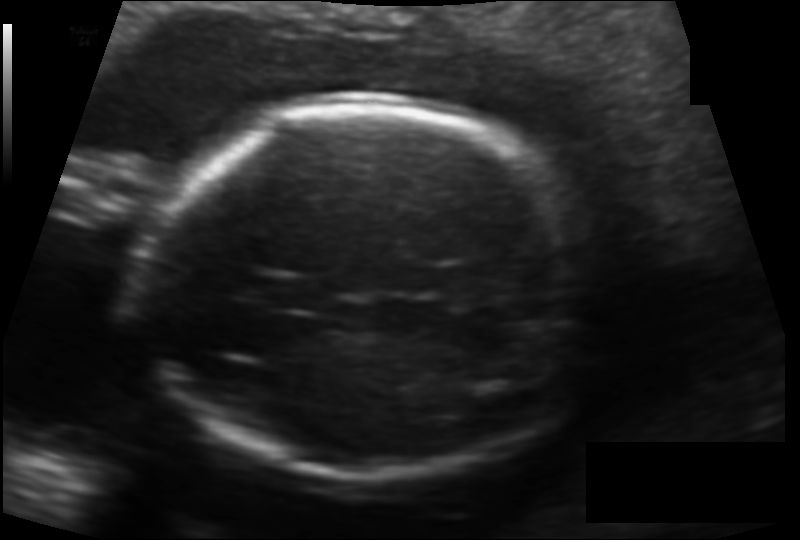
Fetal head ultrasound. Image width: 105.8 mm. Locate the fetal head.

Head: [143,101,593,483]